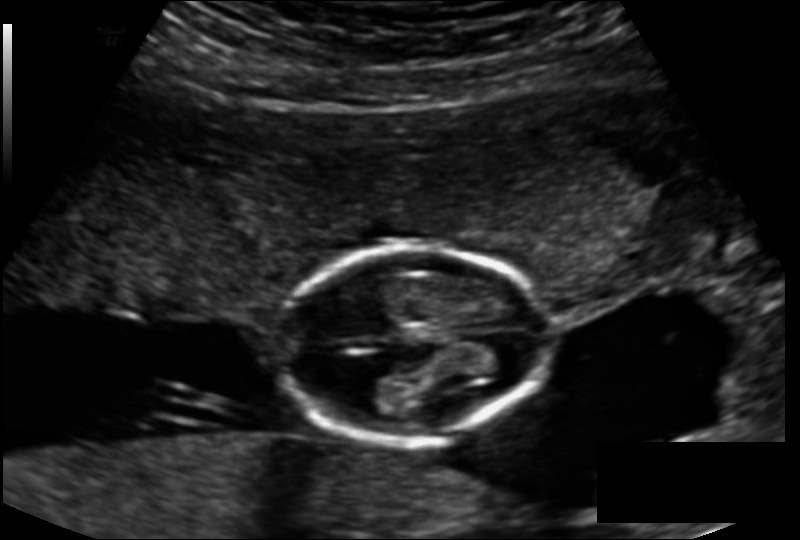
From this fetal ultrasound, estimate the head circumference (image width 114.3 mm).

Head circumference: 111.5 mm.